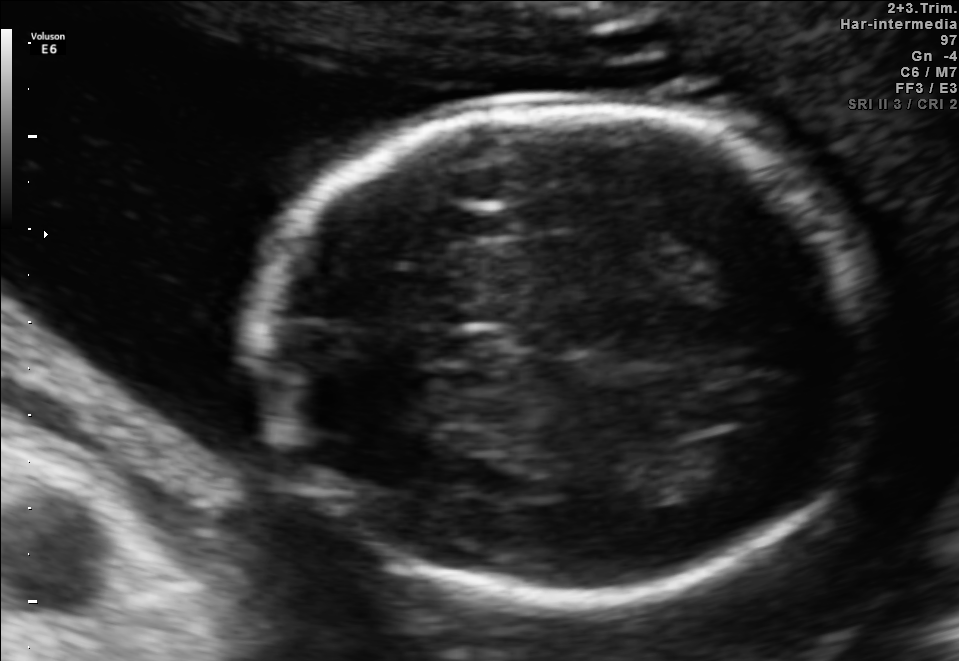
Fetal brain, trans-ventricular plane. Where is the cavum septum pellucidum?

CSP bounding box: [426,331,508,367]